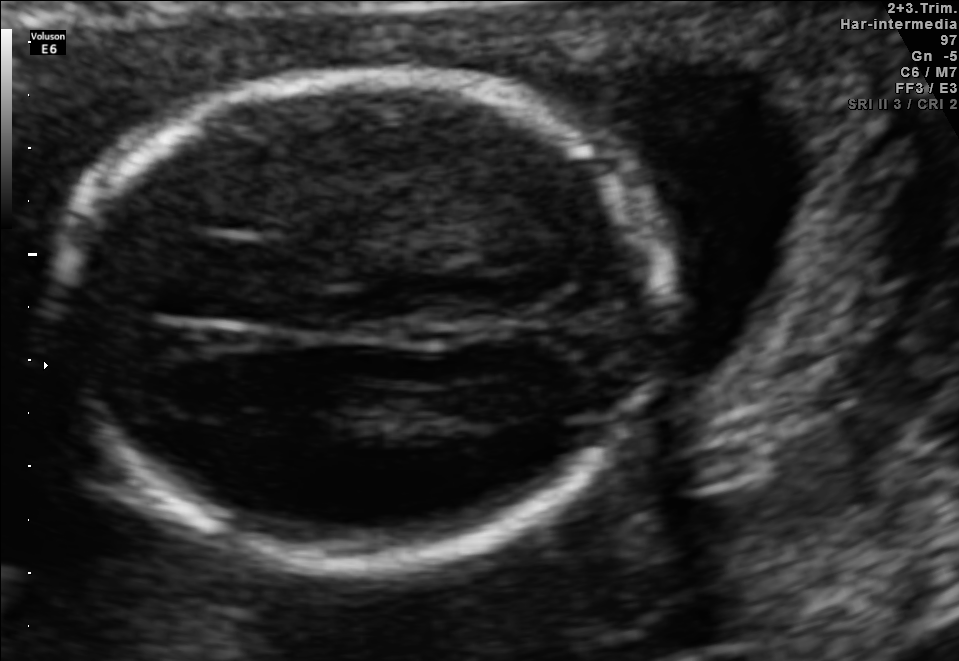
Fetal brain, trans-thalamic plane. Where is the fetal head?

Head bounding box: [57,77,662,556]